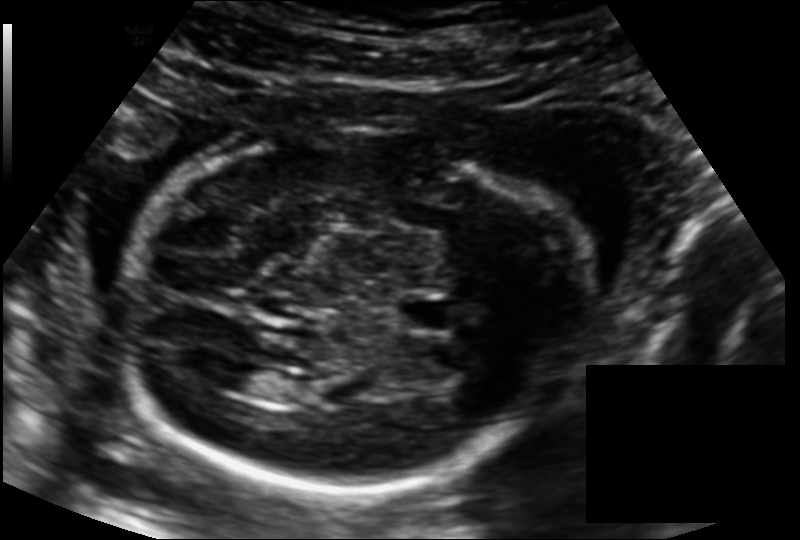
Fetal head ultrasound. Image width: 111.3 mm. Locate the lateral ventricle.

Lateral ventricle: [215,360,271,398]